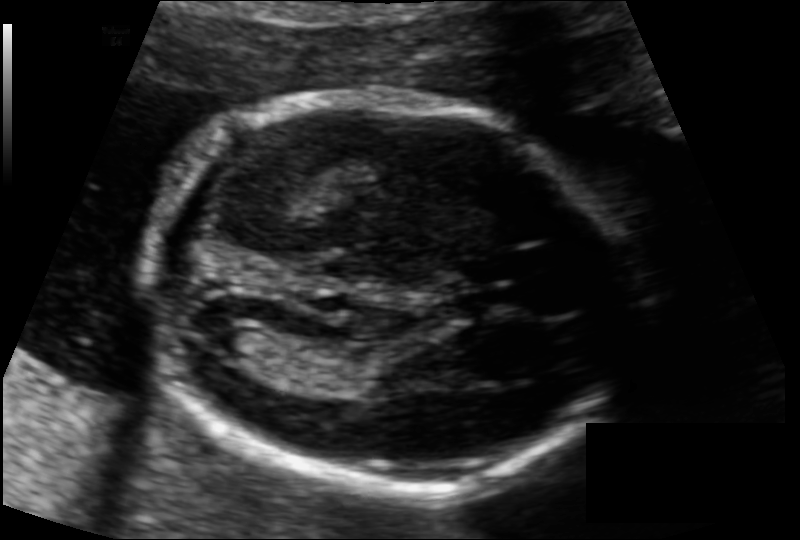
Fetal head ultrasound. Image width: 86.5 mm. Give [x1,y1,x2,y2] bounding boxes for each visible structure among: fetal head, CSP, LV.

Head: [148,96,631,489]
Lateral ventricle: [206,313,272,368]